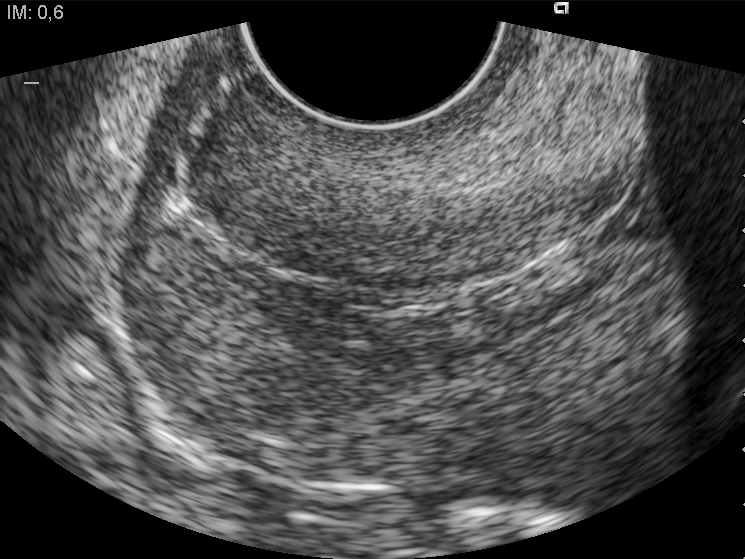
Classify this ultrasound image as one of these — fetal abdomen, fetal brain, fetal femur, fetal thorax, maternal cervix, or other. If it's fetal brain and one of the three standard brain planes (trans-thalamic, trans-cerebellum, trans-ventricular), name which.

Maternal cervix